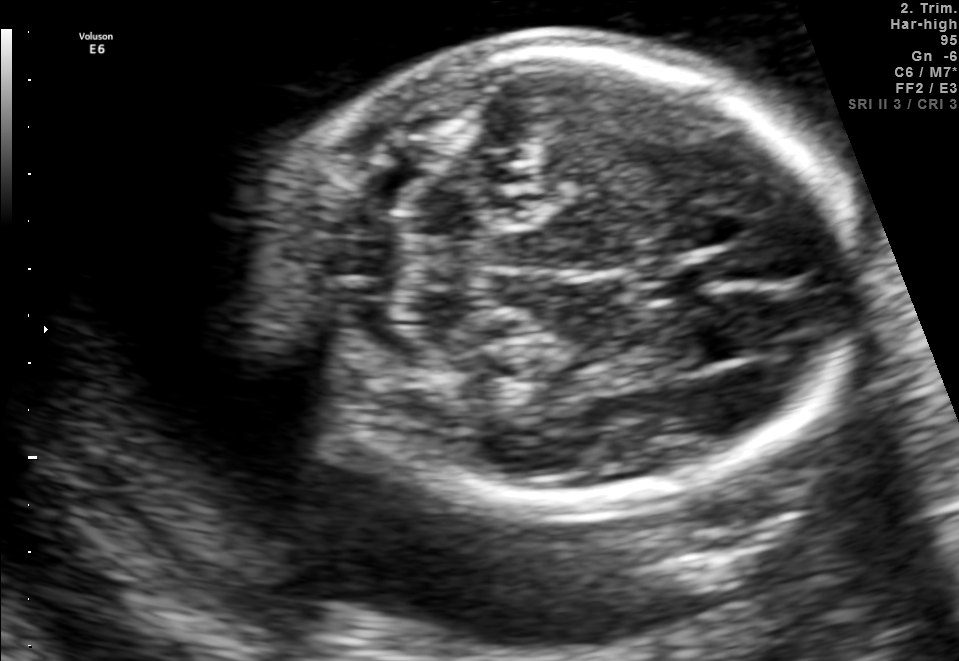
This is a 2D ultrasound frame. Does it show fetal abdomen, fetal brain, fetal femur, fetal thorax, maternal cervix, or other? If it's fetal brain and one of the three standard brain planes (trans-thalamic, trans-cerebellum, trans-ventricular), name which.

Fetal brain (trans-cerebellum plane)